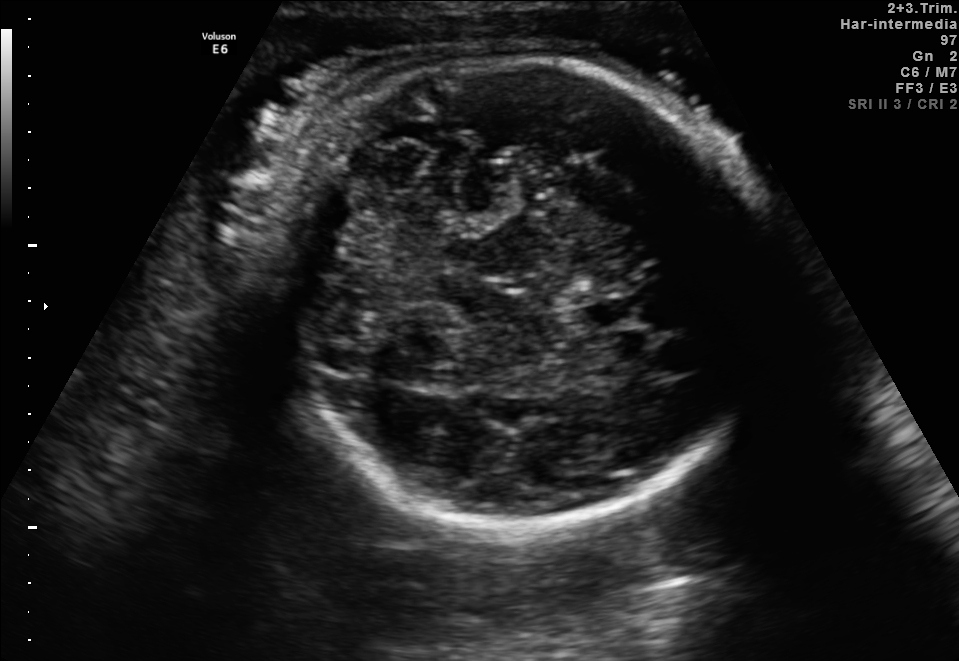
Fetal brain, trans-cerebellum plane. Locate the cavum septum pellucidum.

CSP: [576,291,640,331]